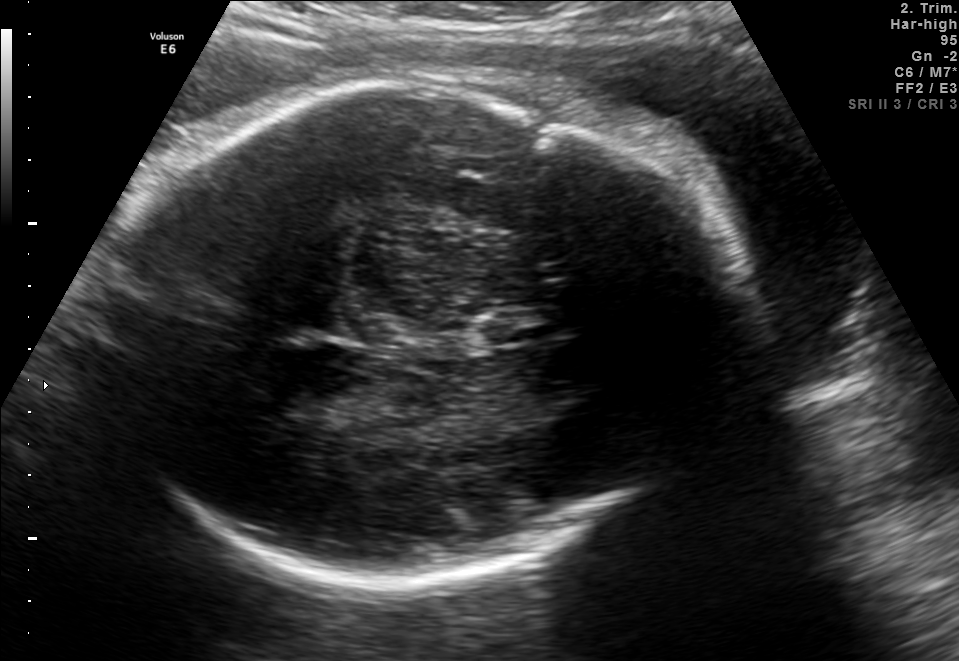
Fetal brain, trans-thalamic plane. Where is the fetal head?

Head bounding box: [82,83,739,580]